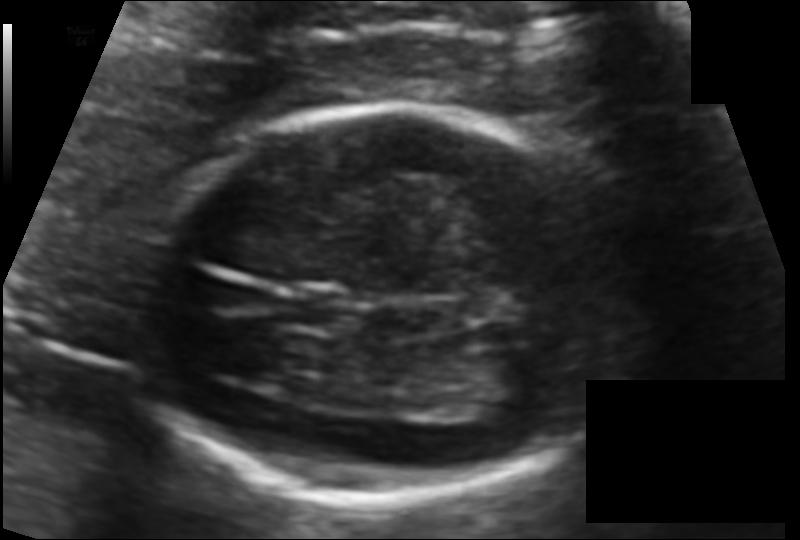
In this fetal head ultrasound, give bounding boxes for the head outline, cavum septum pellucidum (CSP), and lateral ventricle (LV), where visible. Image width: 80.0 mm.

Head: [141,105,632,499]